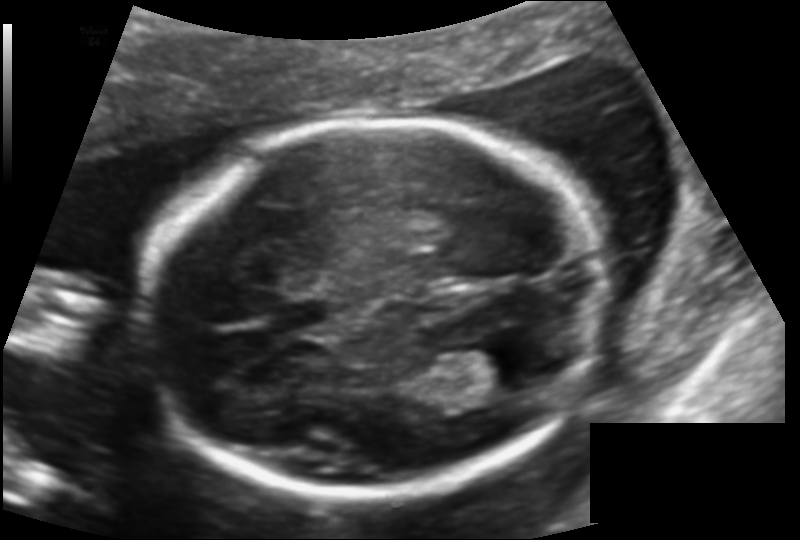
Fetal head ultrasound. Image width: 105.2 mm. Locate the fetal head and, if visible, the cavum septum pellucidum (CSP) and lateral ventricle (LV). Give bounding boxes as [x1,y1,x2,y2].

Head: [147,118,603,495]
CSP: [267,294,336,336]
Lateral ventricle: [450,338,542,395]